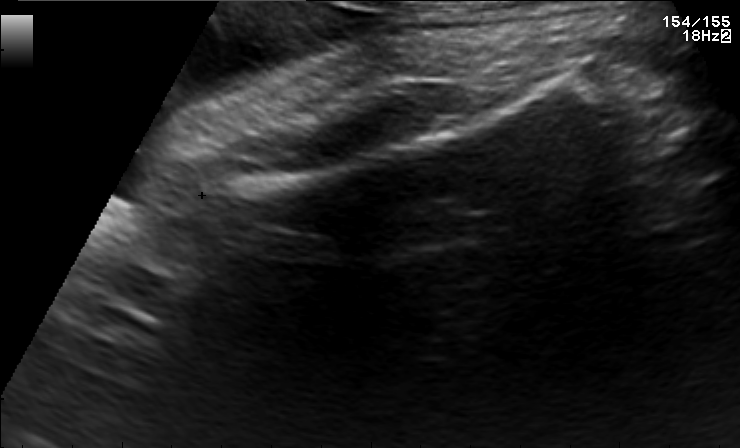
Which standard ultrasound plane is shown: fetal abdomen, fetal brain, fetal femur, fetal thorax, maternal cervix, or other? If it's fetal brain and one of the three standard brain planes (trans-thalamic, trans-cerebellum, trans-ventricular), name which.

Fetal femur